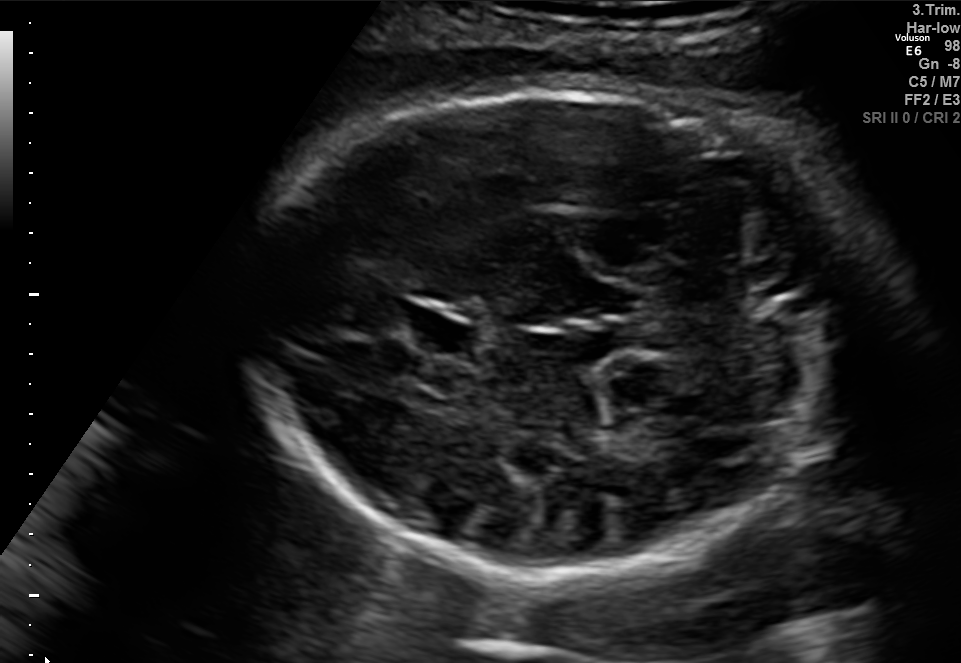
Fetal brain, trans-cerebellum plane. Where is the fetal head?

Head bounding box: [254,88,836,575]